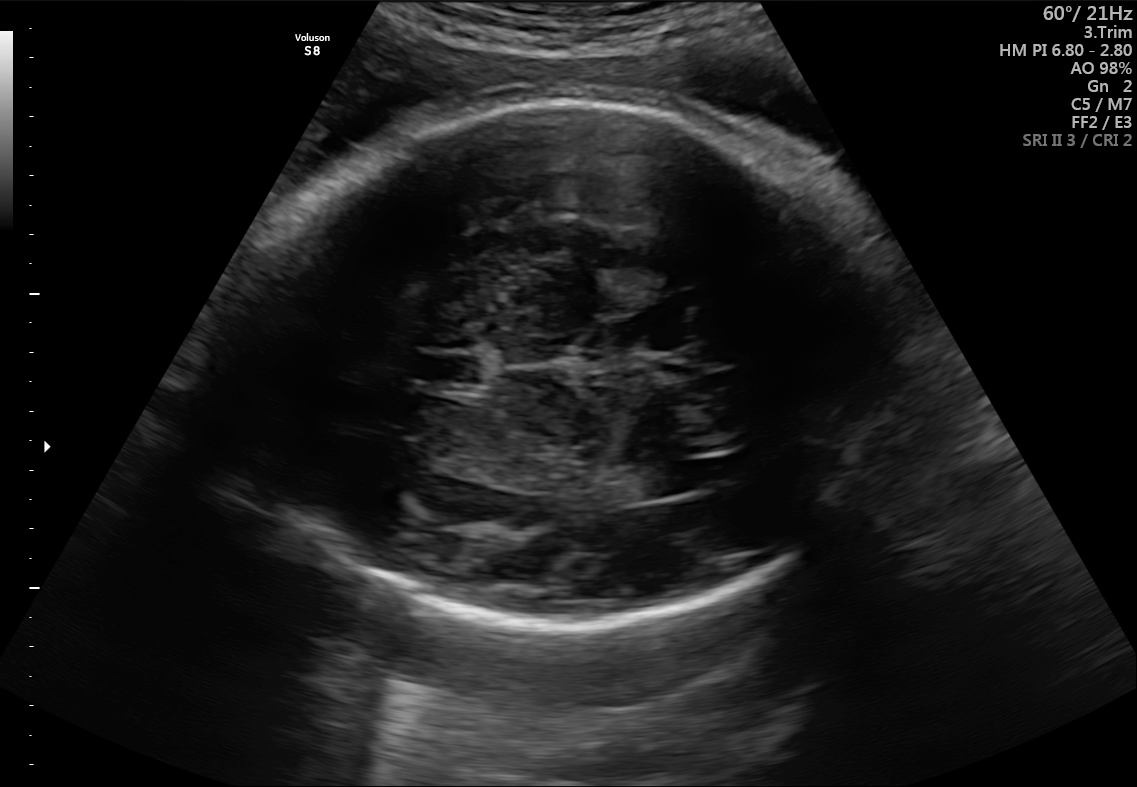
Fetal brain, trans-ventricular plane. Where is the fetal head?

Head bounding box: [218,94,914,633]